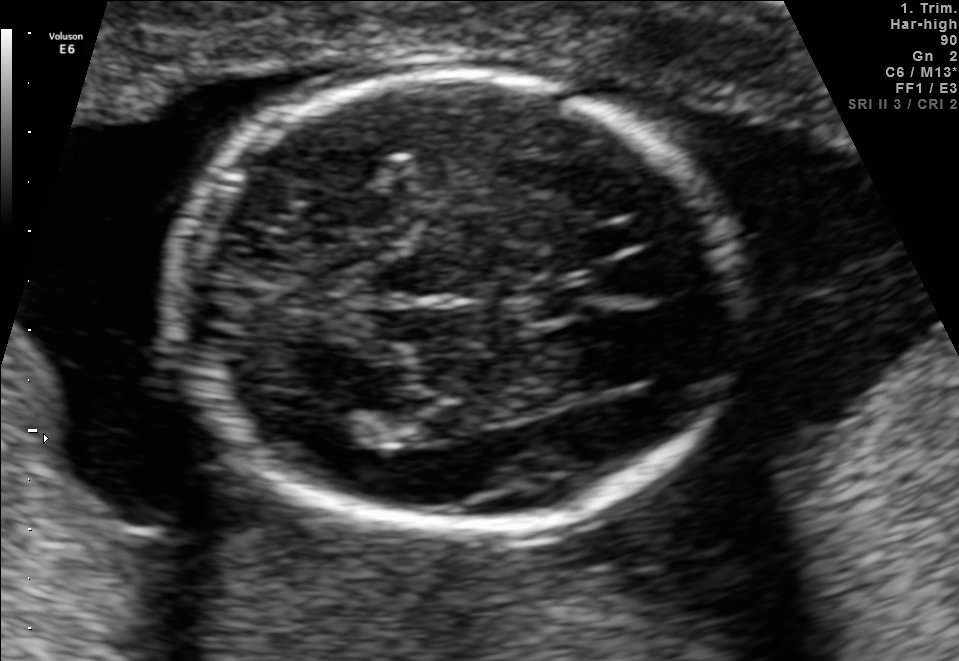
Fetal brain, trans-thalamic plane. Give [x1,y1,x2,y2] bounding boxes for each visible structure among: fetal head, CSP, LV.

Head: [168,75,739,526]
CSP: [525,275,593,324]
Lateral ventricle: [312,409,395,447]